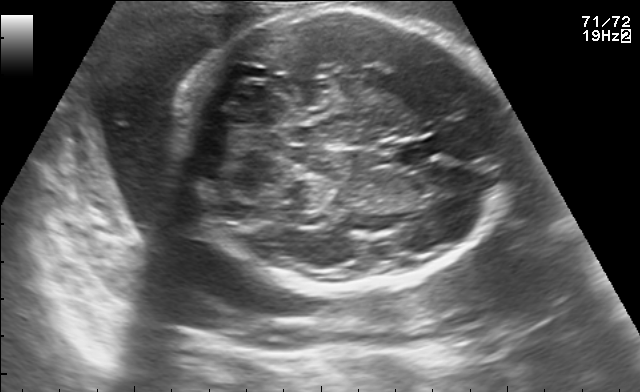
Fetal brain, trans-cerebellum plane. Locate the fetal head.

Head: [183,9,511,292]